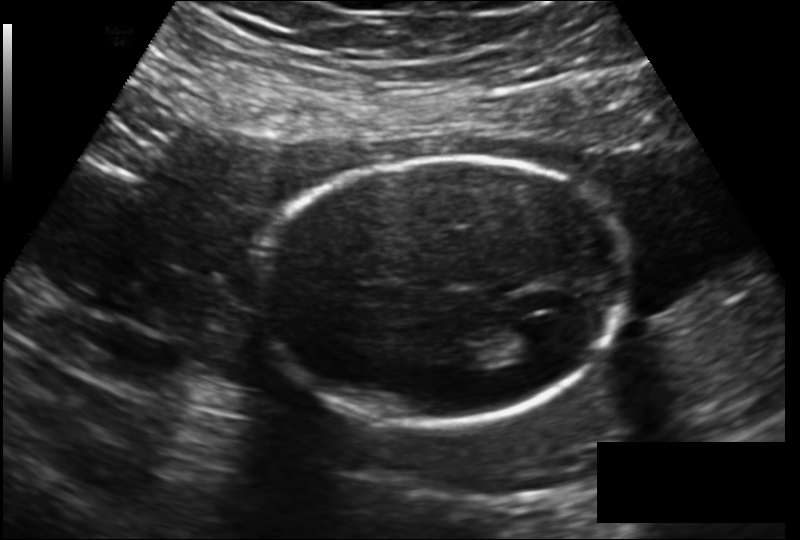
Fetal head ultrasound. Image width: 137.8 mm. Give [x1,y1,x2,y2] bounding boxes for each visible structure among: fetal head, CSP, LV.

Head: [262,154,628,425]
Lateral ventricle: [501,323,552,360]